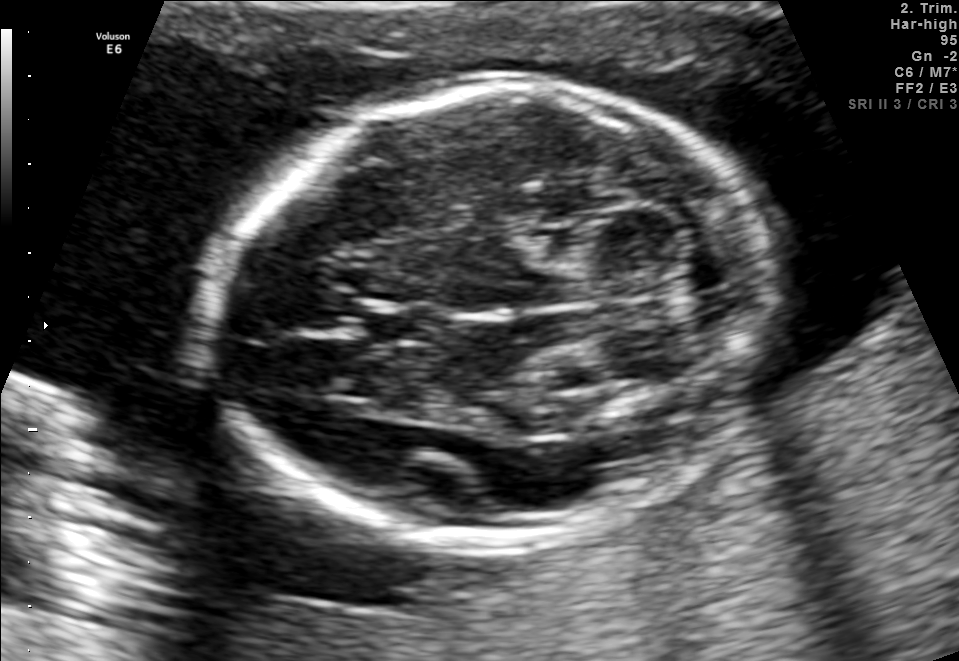
Fetal brain, trans-cerebellum plane. Where is the fetal head?

Head bounding box: [205,87,764,540]